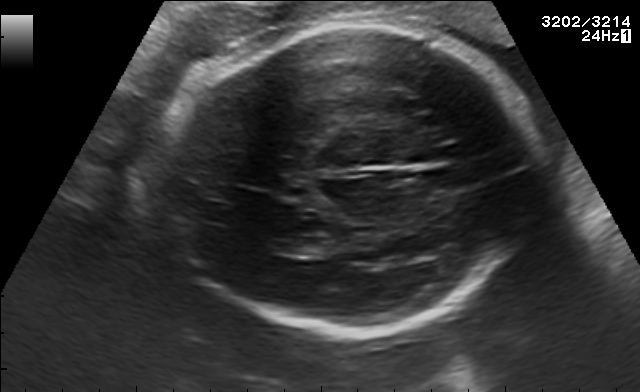
In this fetal brain, trans-thalamic plane, give bounding boxes for the head outline, cavum septum pellucidum (CSP), and lateral ventricle (LV), where visible.

Head: [162,21,540,337]
Lateral ventricle: [271,237,332,255]